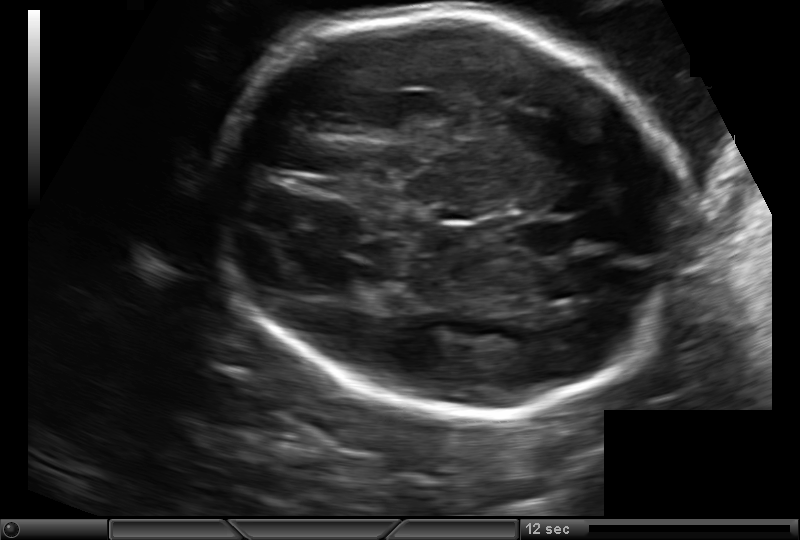
Estimate the fetal head circumference from this 2D ultrasound. Image width: 137.2 mm.

Head circumference: 242.0 mm.